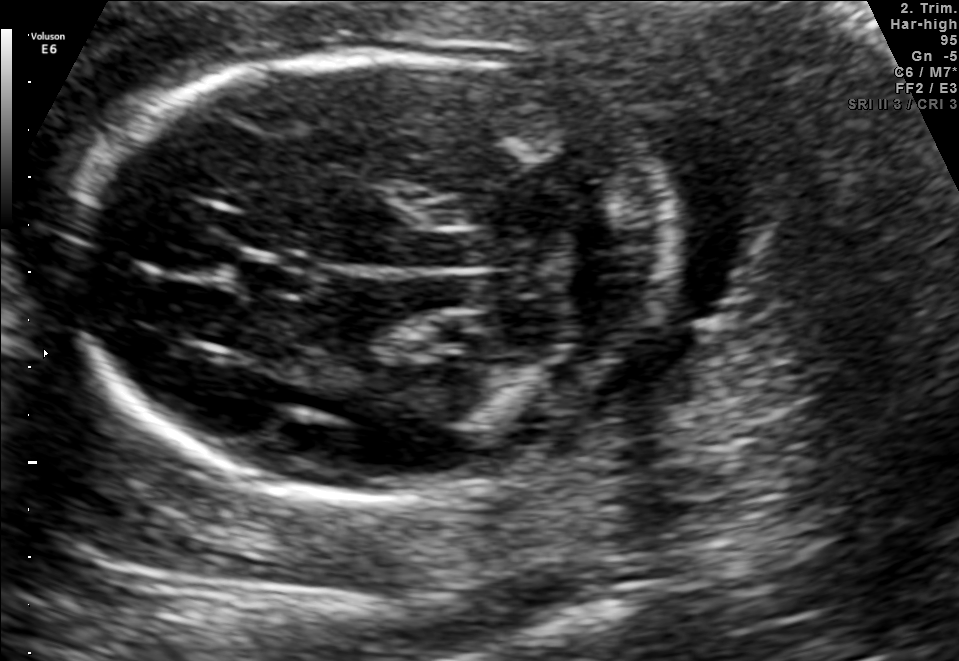
Fetal brain, trans-cerebellum plane. Locate the fetal head and, if visible, the cavum septum pellucidum (CSP) and lateral ventricle (LV). Give bounding boxes as [x1,y1,x2,y2].

Head: [68,55,673,496]
CSP: [236,253,312,300]